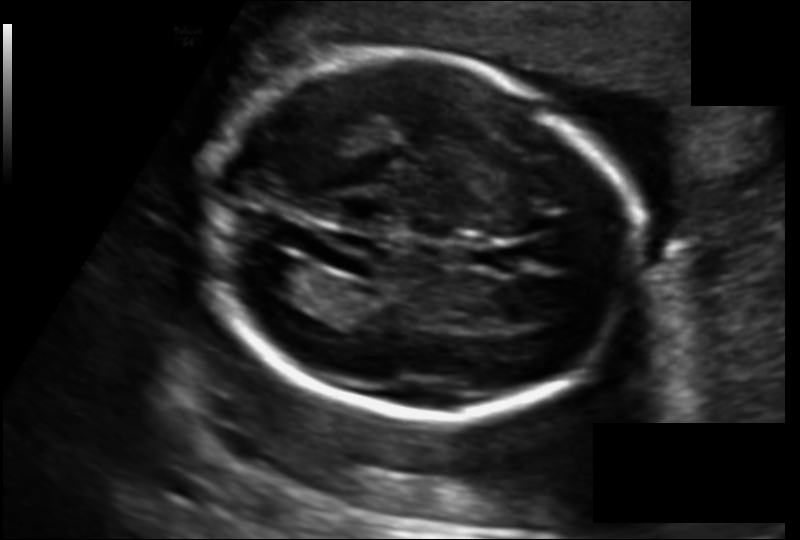
Fetal head ultrasound. Image width: 107.9 mm. Where is the fetal head?

Head bounding box: [203,51,632,418]